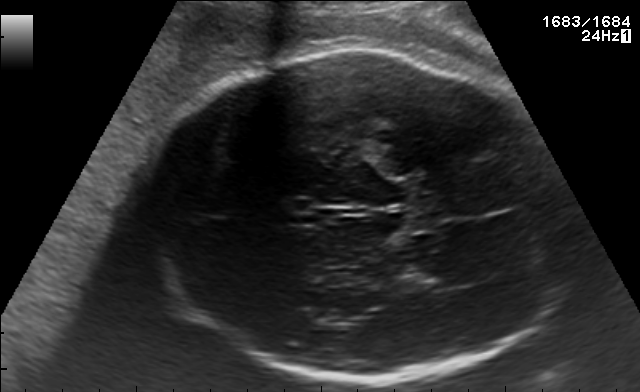
In this fetal brain, trans-thalamic plane, give the bounding box of the fetal head.

[136,47,564,382]